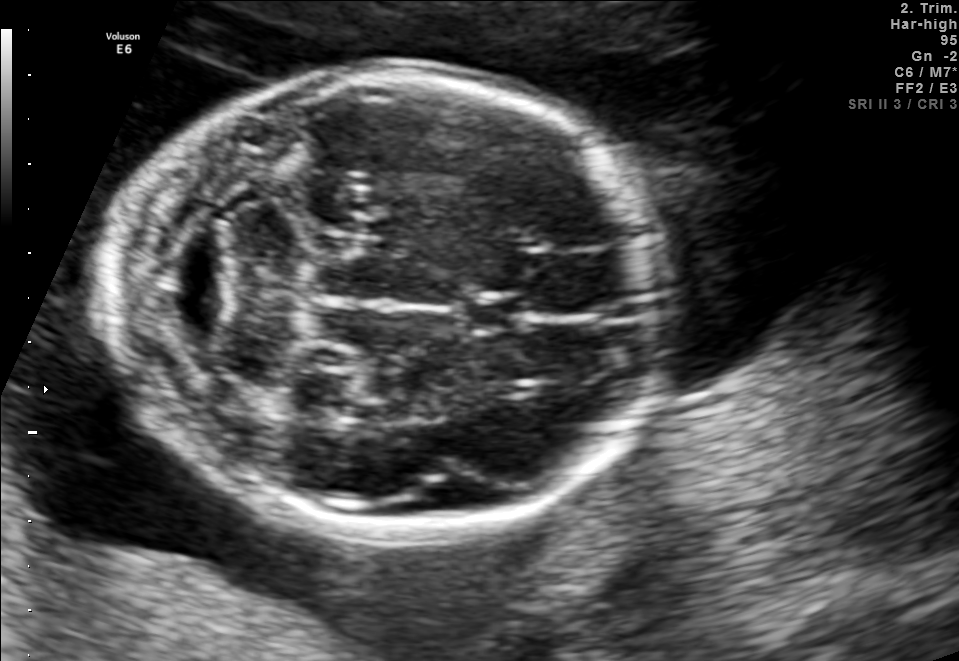
Fetal brain, trans-cerebellum plane. Locate the fetal head.

Head: [111,72,668,531]